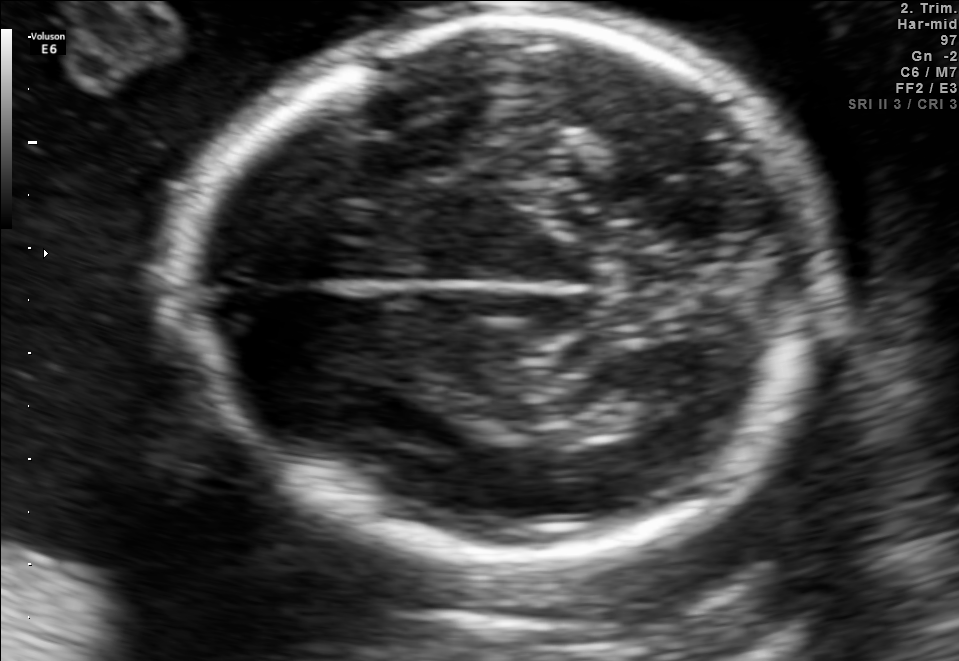
Fetal brain, trans-thalamic plane. Locate the fetal head and, if visible, the cavum septum pellucidum (CSP) and lateral ventricle (LV). Give bounding boxes as [x1,y1,x2,y2].

Head: [177,17,836,568]